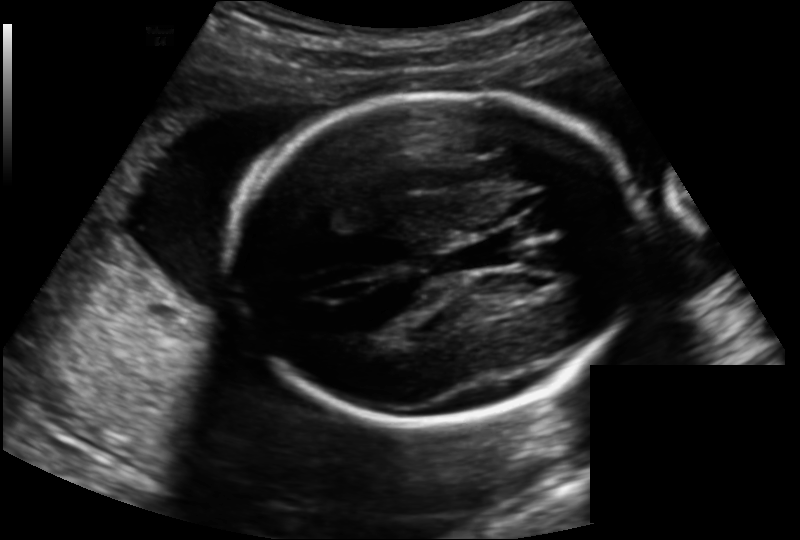
Fetal head ultrasound. Image width: 130.7 mm. Give [x1,y1,x2,y2] bounding boxes for each visible structure among: fetal head, CSP, LV.

Head: [233,94,646,422]